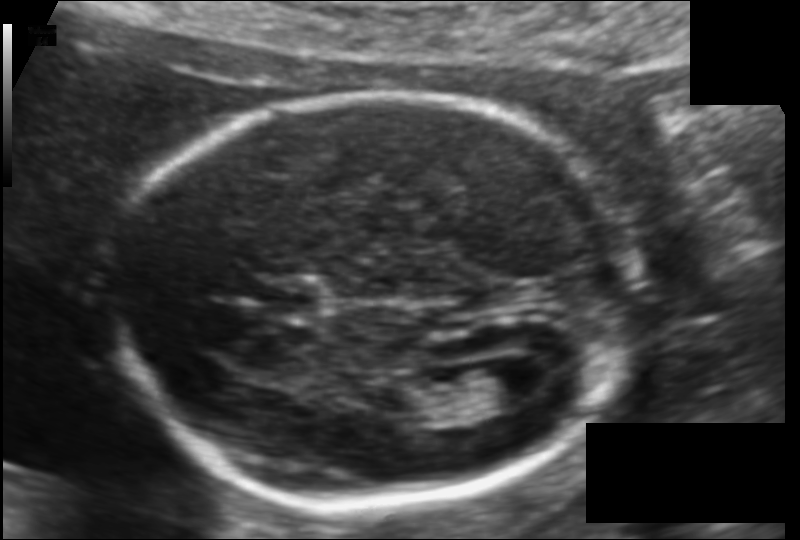
From this fetal ultrasound, estimate the head circumference (image width 92.0 mm).

Head circumference: 173.2 mm.